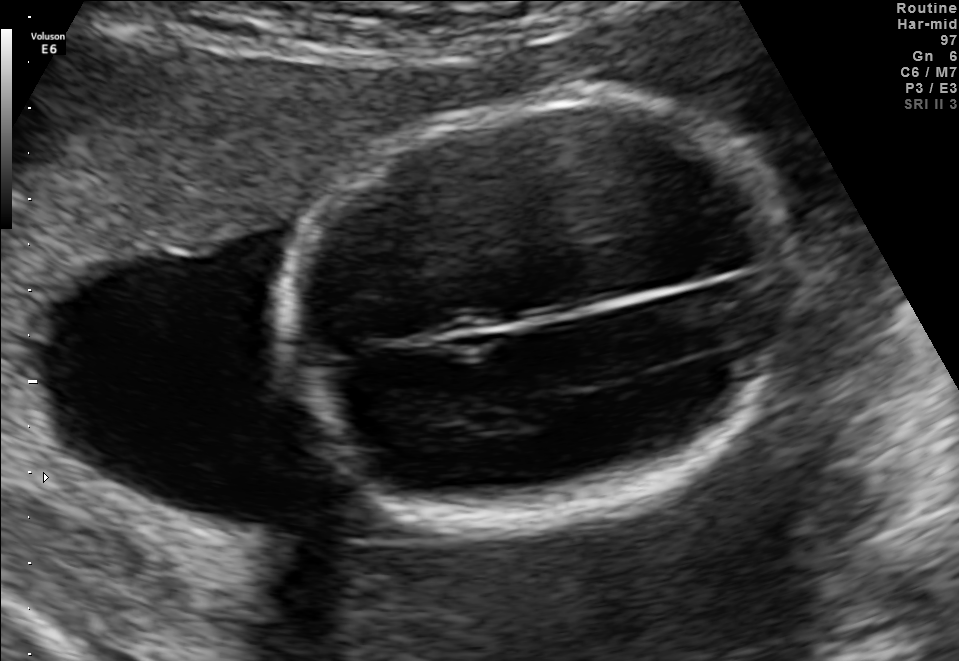
In this fetal brain, trans-thalamic plane, give the bounding box of the fetal head.

[291,103,790,518]